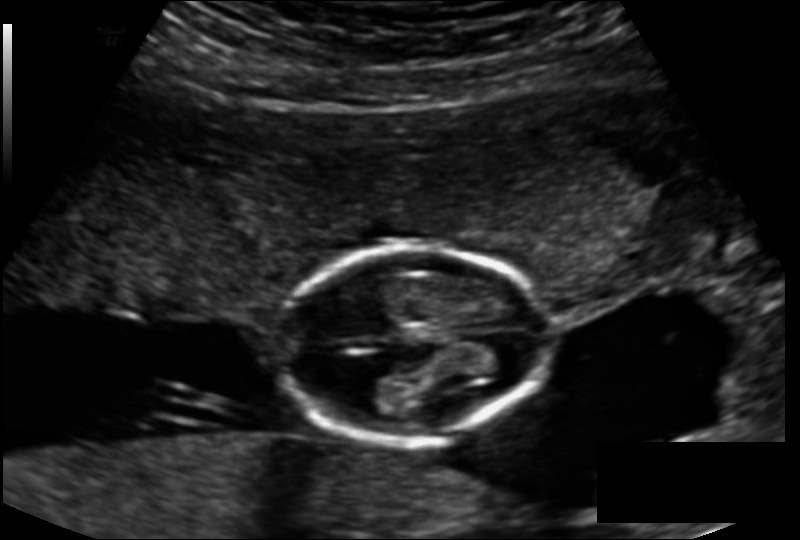
Measure the fetal head circumference shown in this ultrasound image. Image width: 114.3 mm.

Head circumference: 111.5 mm.